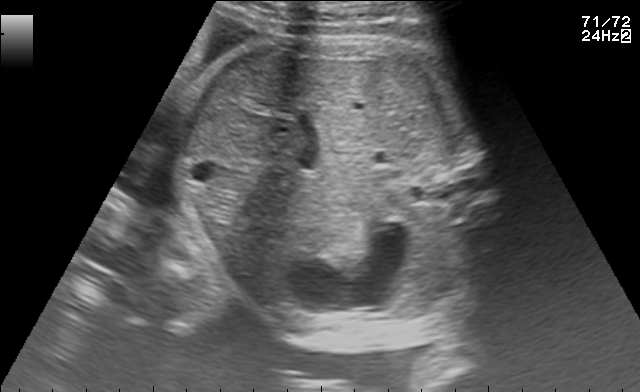
Identify the standard plane in this ultrasound image: fetal abdomen, fetal brain, fetal femur, fetal thorax, maternal cervix, or other. If it's fetal brain and one of the three standard brain planes (trans-thalamic, trans-cerebellum, trans-ventricular), name which.

Fetal abdomen